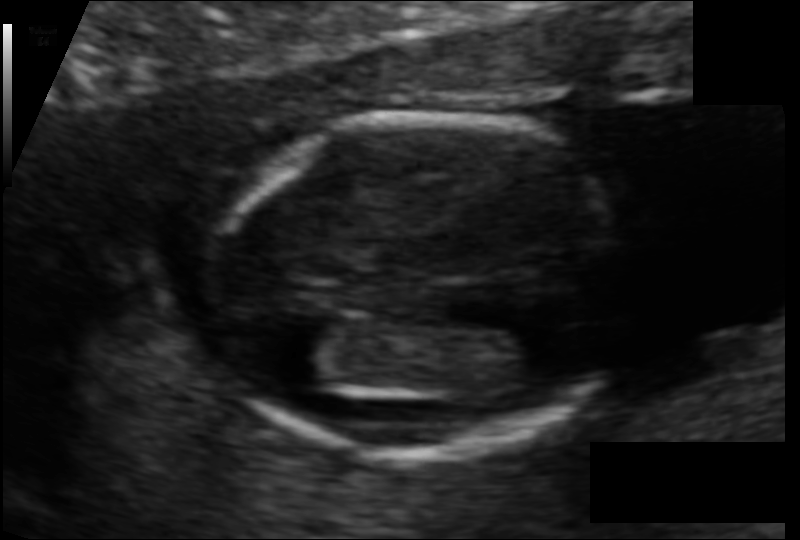
Measure the fetal head circumference shown in this ultrasound image. Image width: 65.5 mm.

Head circumference: 101.1 mm.